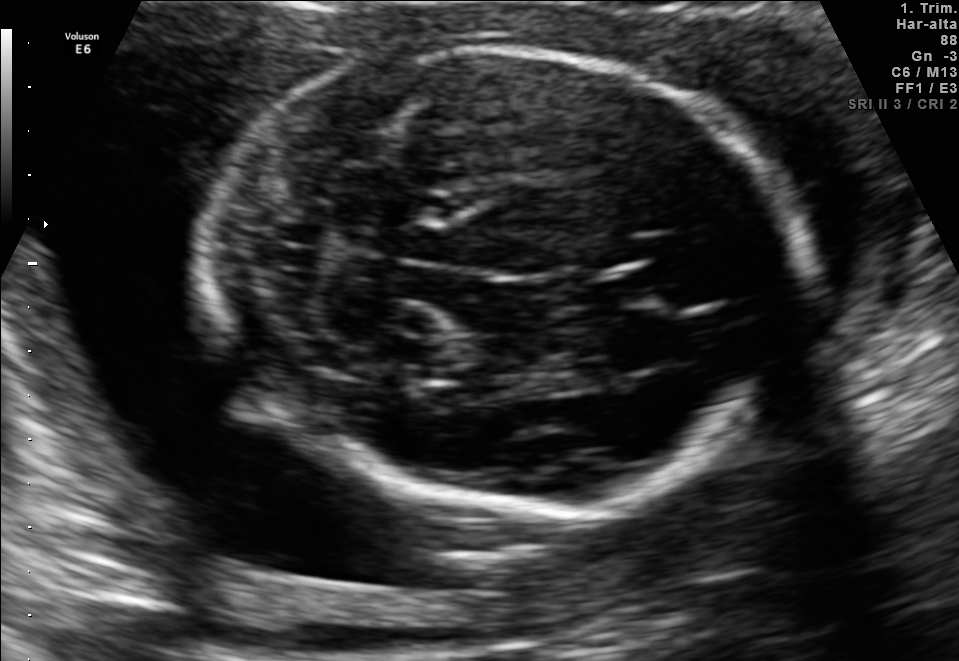
In this fetal brain, trans-cerebellum plane, give bounding boxes for the head outline, cavum septum pellucidum (CSP), and lateral ventricle (LV), where visible.

Head: [200,50,793,505]
CSP: [587,262,666,312]